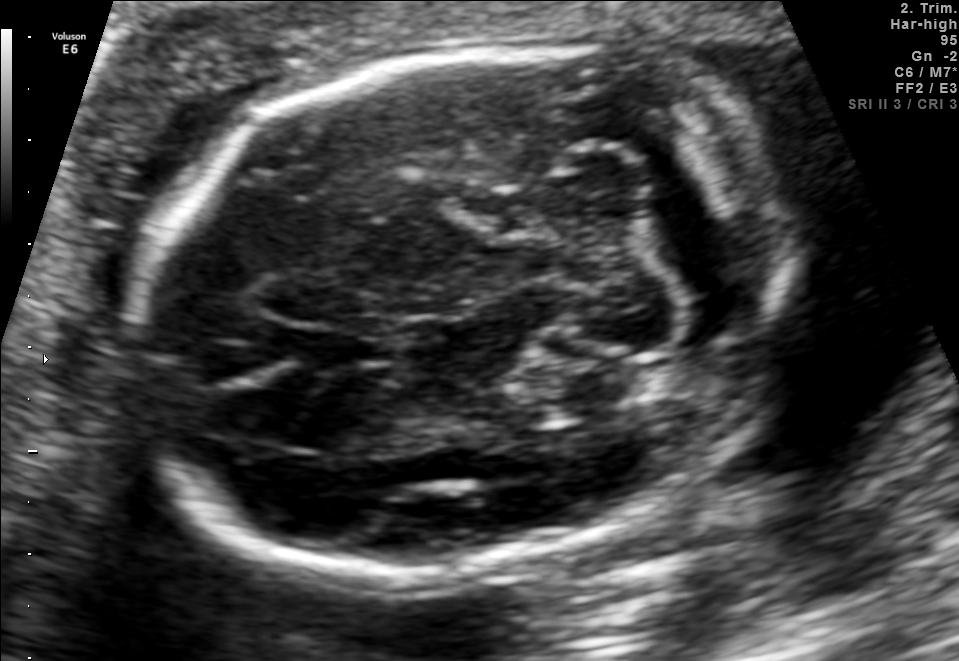
Which standard ultrasound plane is shown: fetal abdomen, fetal brain, fetal femur, fetal thorax, maternal cervix, or other? If it's fetal brain and one of the three standard brain planes (trans-thalamic, trans-cerebellum, trans-ventricular), name which.

Fetal brain (trans-cerebellum plane)